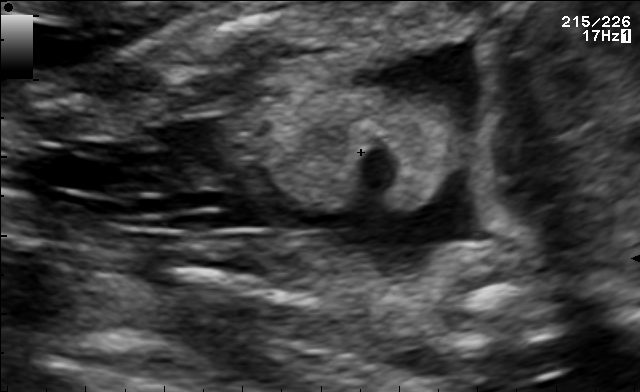
This is a 2D ultrasound frame. Does it show fetal abdomen, fetal brain, fetal femur, fetal thorax, maternal cervix, or other? If it's fetal brain and one of the three standard brain planes (trans-thalamic, trans-cerebellum, trans-ventricular), name which.

Other